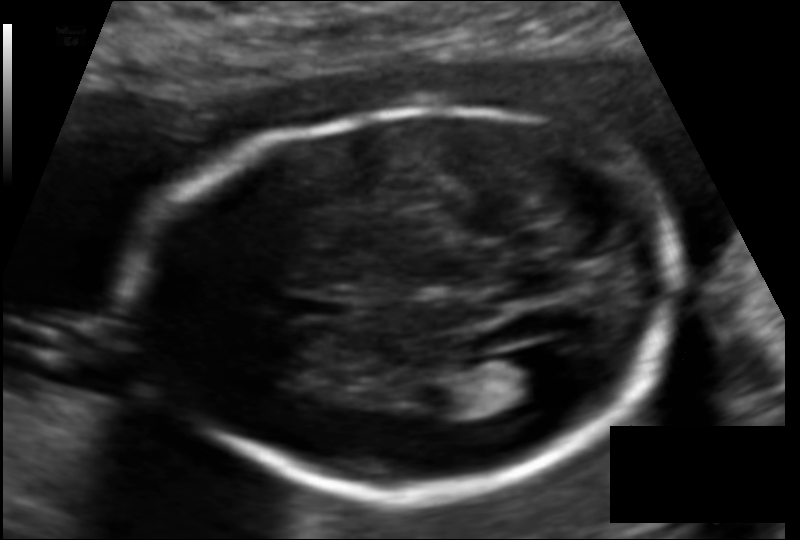
Fetal head ultrasound. Image width: 91.1 mm. Where is the fetal head?

Head bounding box: [158,109,680,492]